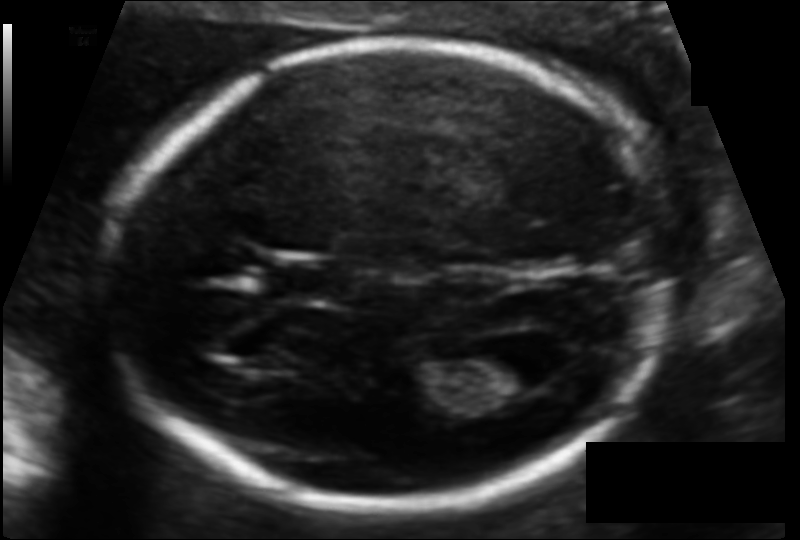
Fetal head ultrasound. Image width: 82.6 mm. Give [x1,y1,x2,y2] bounding boxes for each visible structure among: fetal head, CSP, LV.

Head: [101,40,667,507]
CSP: [270,261,337,302]
Lateral ventricle: [465,332,558,408]